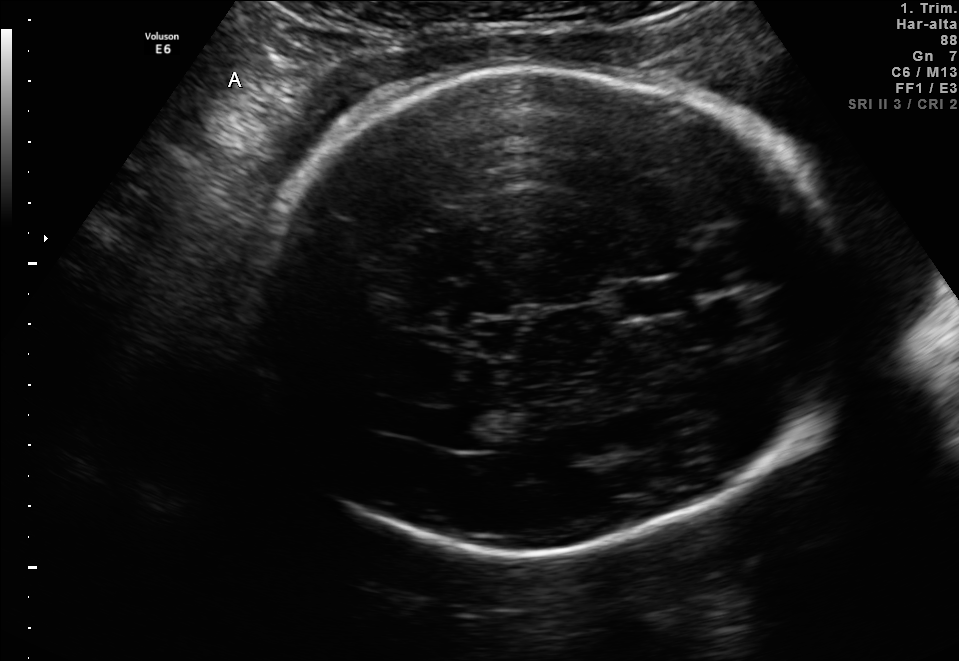
Fetal brain, trans-thalamic plane. Locate the fetal head.

Head: [258,64,843,551]